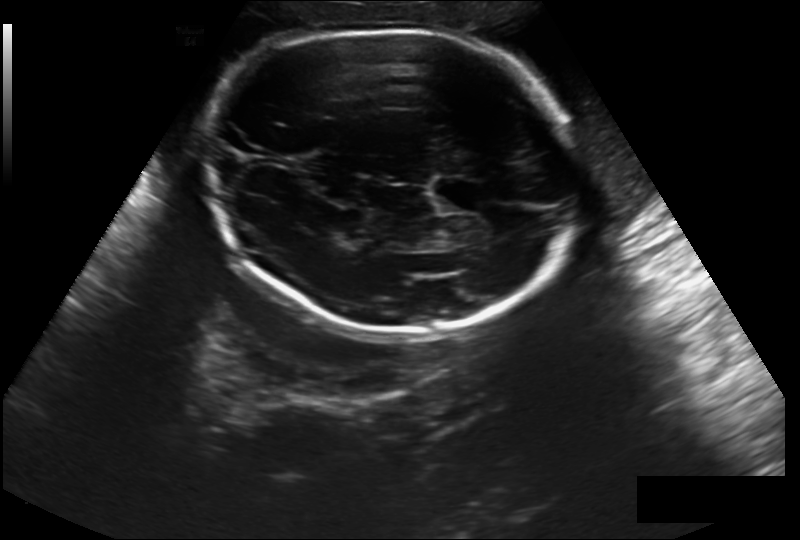
Estimate the fetal head circumference from this 2D ultrasound.

Head circumference: 269.8 mm (image width 195.6 mm).